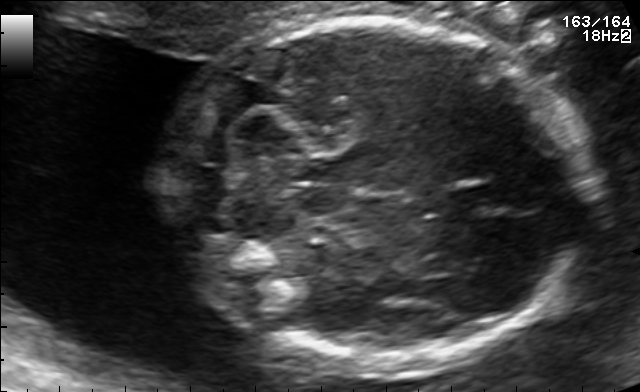
In this fetal brain, trans-cerebellum plane, give bounding boxes for the head outline, cavum septum pellucidum (CSP), and lateral ventricle (LV), where visible.

Head: [170,17,589,370]
CSP: [444,179,503,221]